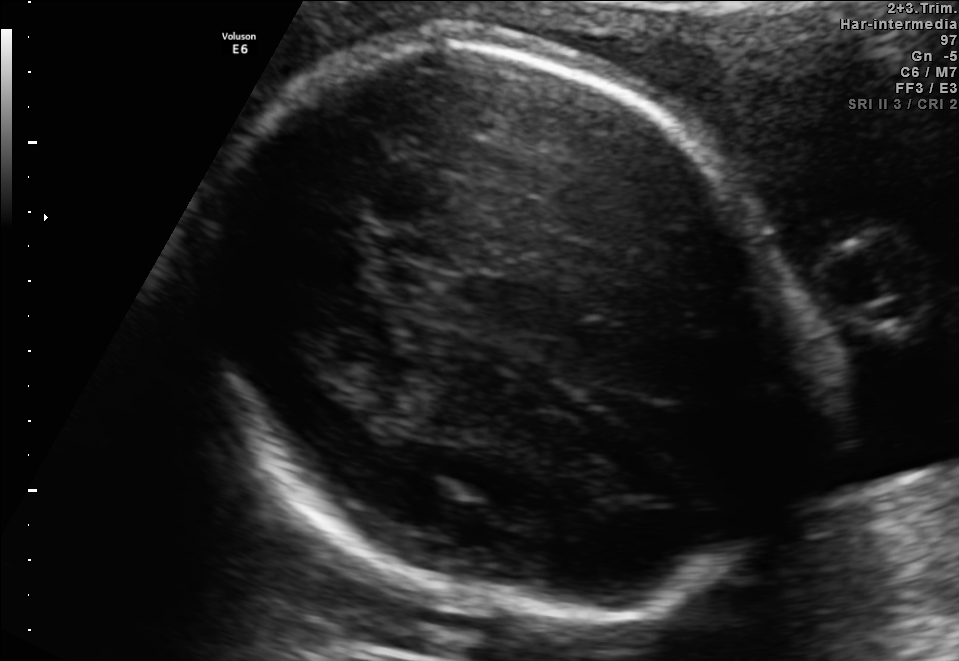
Fetal brain, trans-thalamic plane. Where is the fetal head?

Head bounding box: [193,43,816,620]